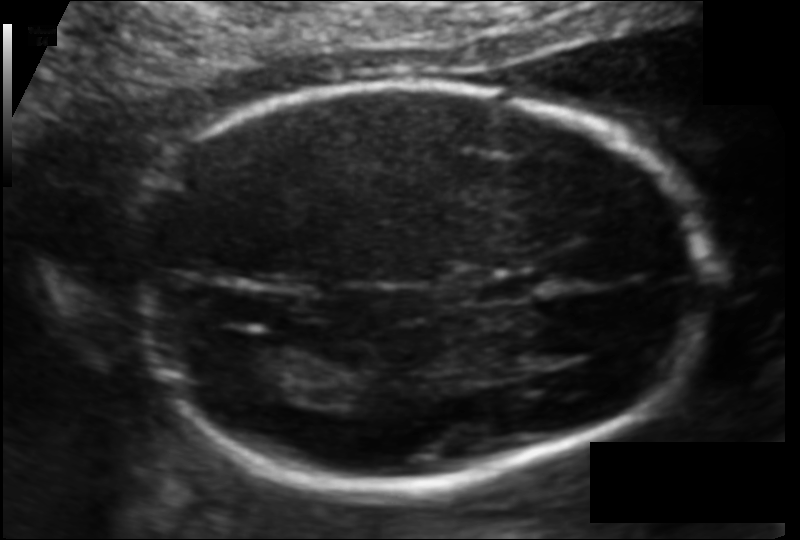
Fetal head ultrasound. Image width: 87.4 mm. Where is the lateral ventricle?

Lateral ventricle bounding box: [207,336,308,408]